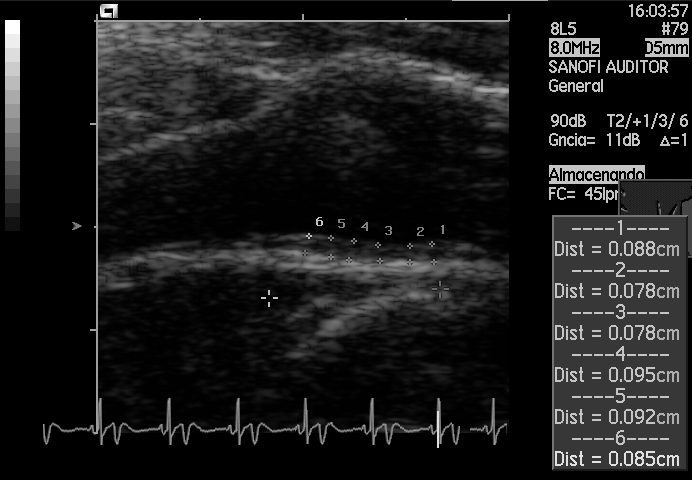
Which standard ultrasound plane is shown: fetal abdomen, fetal brain, fetal femur, fetal thorax, maternal cervix, or other? If it's fetal brain and one of the three standard brain planes (trans-thalamic, trans-cerebellum, trans-ventricular), name which.

Other